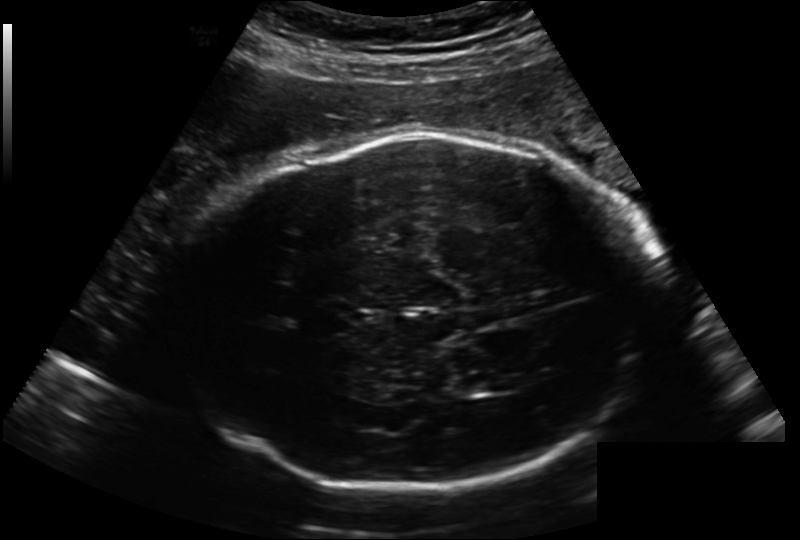
In this fetal head ultrasound, give the bounding box of the fetal head. Image width: 177.3 mm.

[170,132,643,493]